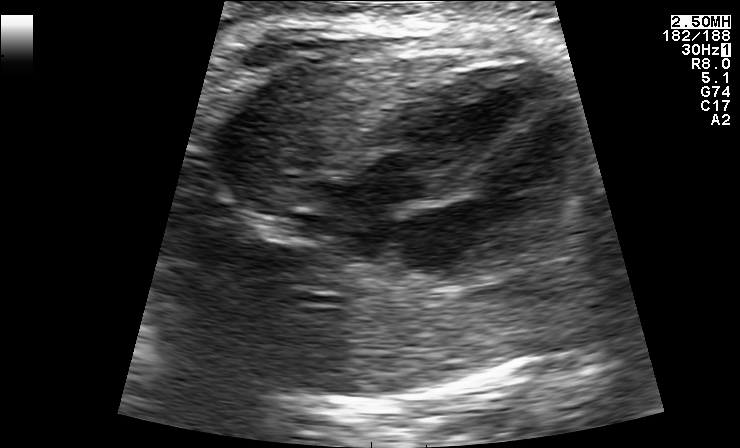
This is a 2D ultrasound frame. Does it show fetal abdomen, fetal brain, fetal femur, fetal thorax, maternal cervix, or other? If it's fetal brain and one of the three standard brain planes (trans-thalamic, trans-cerebellum, trans-ventricular), name which.

Fetal thorax